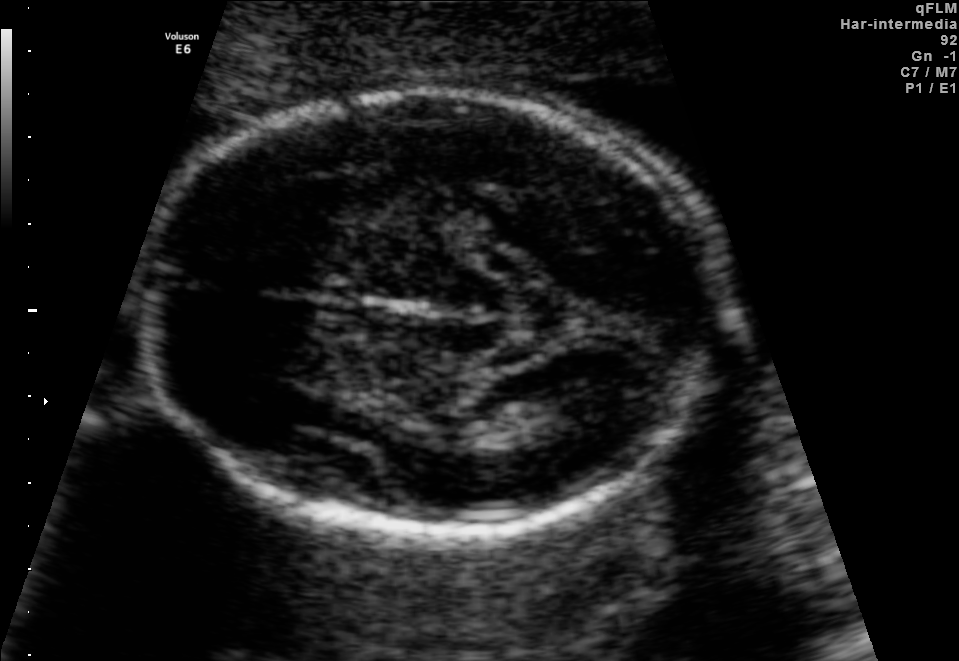
In this fetal brain, trans-thalamic plane, give the bounding box of the lateral ventricle.

[521,371,625,446]